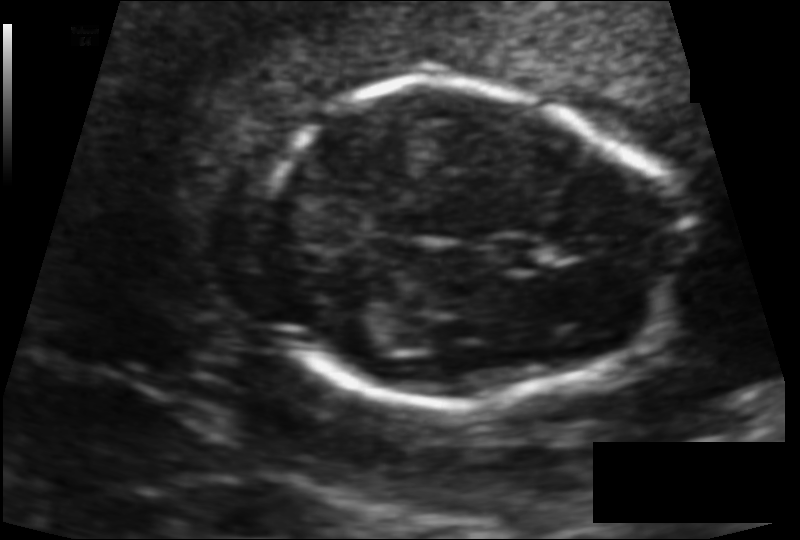
From this fetal ultrasound, estimate the head circumference (image width 80.4 mm).

Head circumference: 121.3 mm.